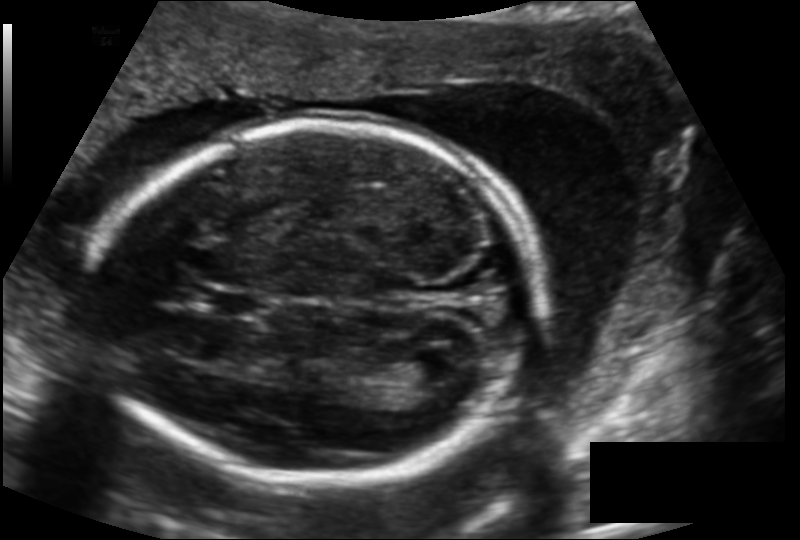
Fetal head ultrasound. Image width: 114.6 mm. Locate the cavum septum pellucidum.

CSP: [203,287,266,319]